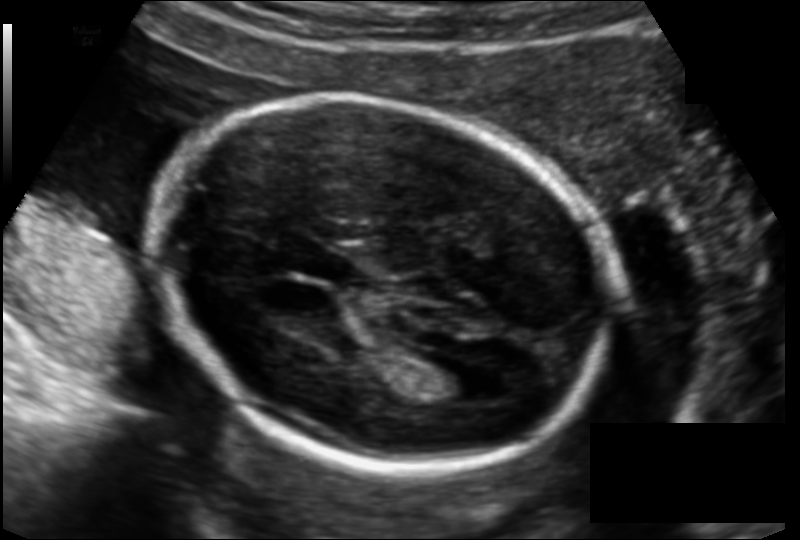
Fetal head ultrasound. Image width: 107.7 mm. Locate the fetal head and, if visible, the cavum septum pellucidum (CSP) and lateral ventricle (LV). Give bounding boxes as [x1,y1,x2,y2].

Head: [153,100,611,468]
Lateral ventricle: [418,359,487,406]